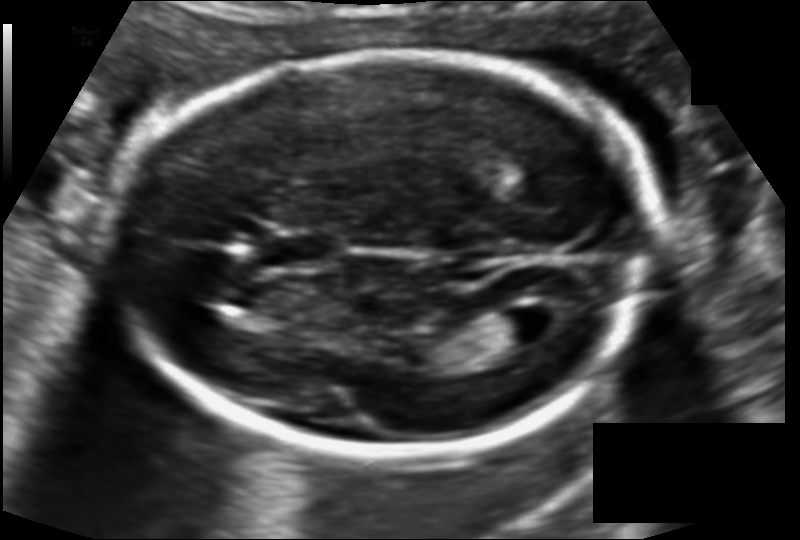
Estimate the fetal head circumference from this 2D ultrasound. Image width: 92.2 mm.

Head circumference: 178.0 mm.